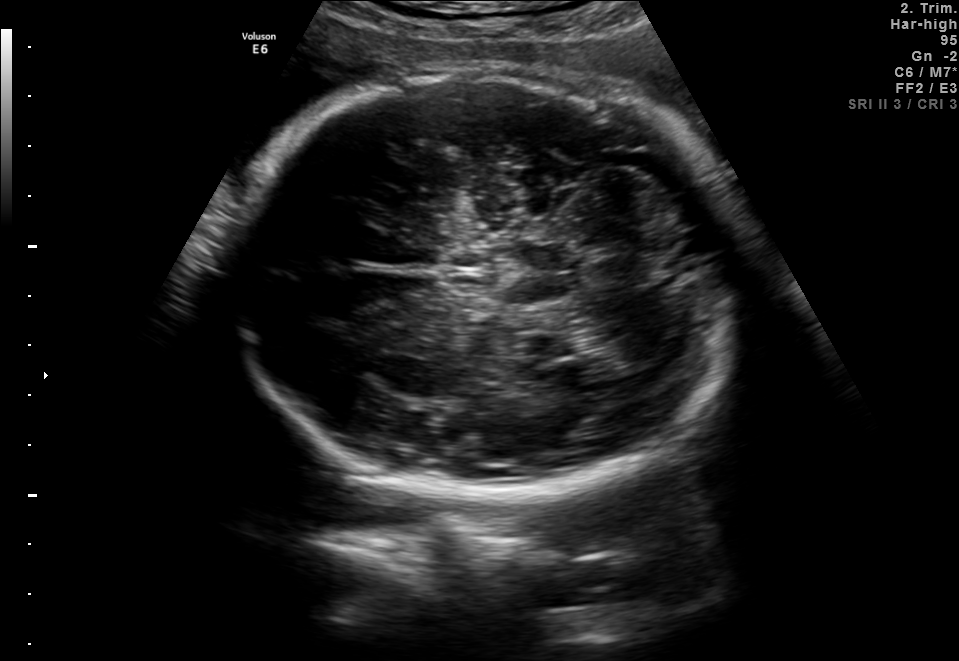
Identify the standard plane in this ultrasound image: fetal abdomen, fetal brain, fetal femur, fetal thorax, maternal cervix, or other. If it's fetal brain and one of the three standard brain planes (trans-thalamic, trans-cerebellum, trans-ventricular), name which.

Fetal brain (trans-cerebellum plane)